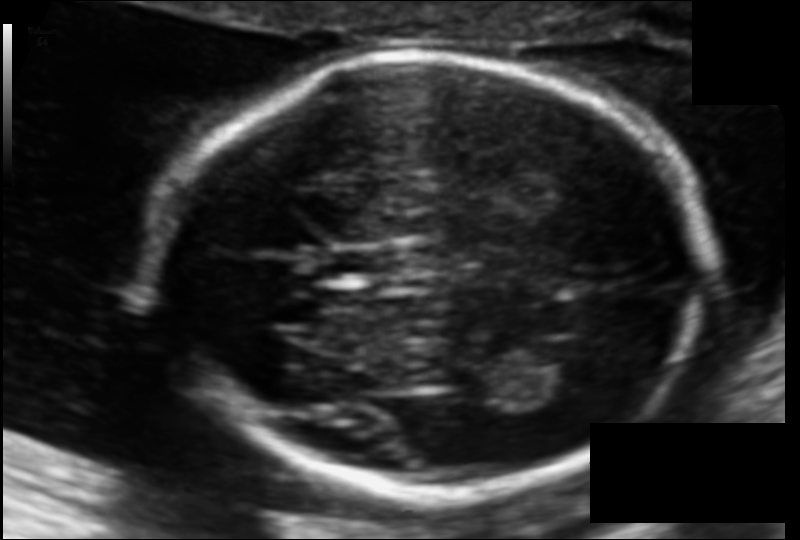
Fetal head ultrasound. Image width: 86.8 mm. Where is the cavum septum pellucidum?

CSP bounding box: [329,249,393,278]